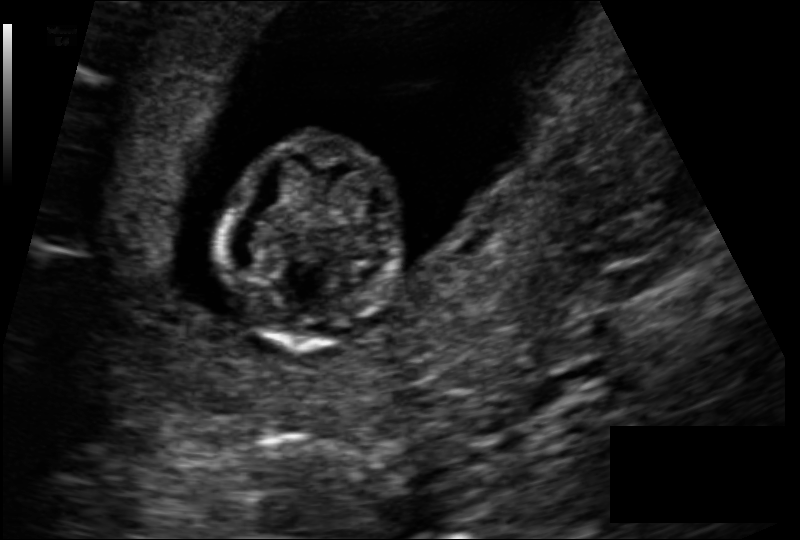
In this fetal head ultrasound, give bounding boxes for the head outline, cavum septum pellucidum (CSP), and lateral ventricle (LV), where visible. Image width: 90.6 mm.

Head: [219,137,405,350]